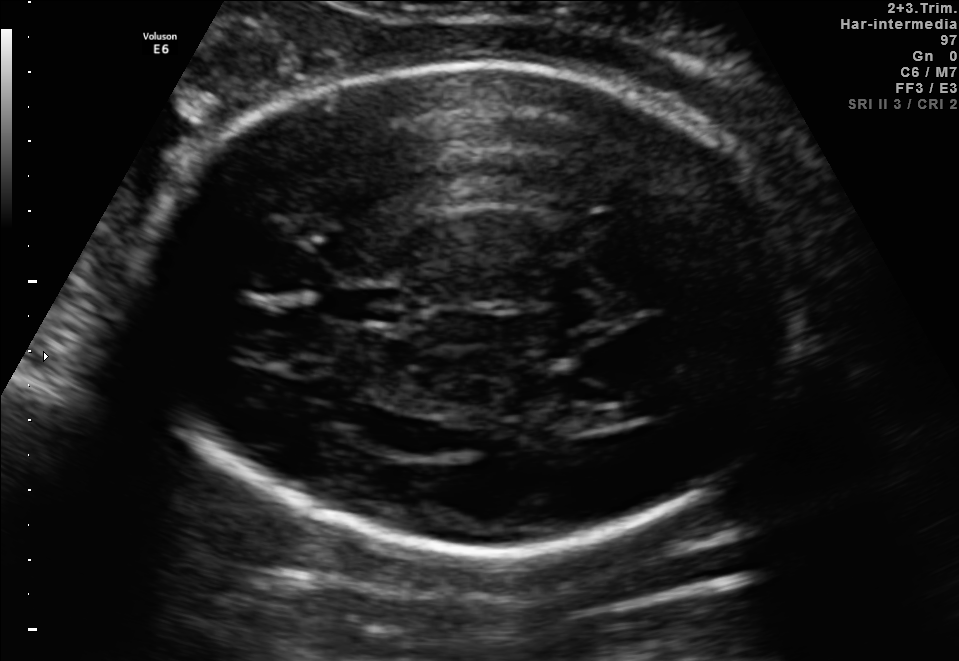
Fetal brain, trans-ventricular plane. Locate the fetal head and, if visible, the cavum septum pellucidum (CSP) and lateral ventricle (LV). Give bounding boxes as [x1,y1,x2,y2].

Head: [137,56,816,563]
CSP: [318,283,412,327]